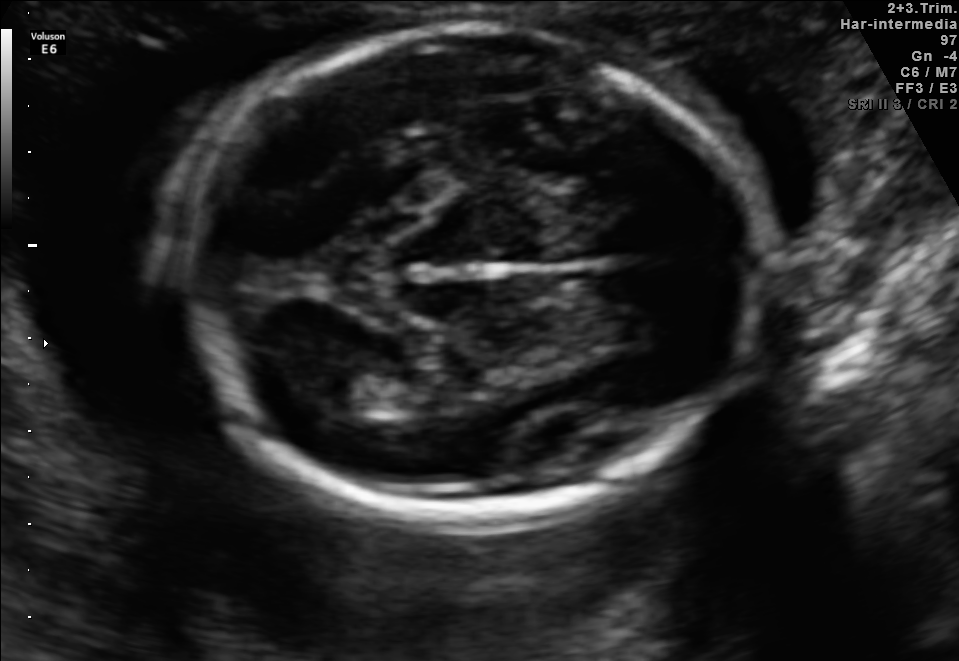
Fetal brain, trans-thalamic plane. Locate the fetal head and, if visible, the cavum septum pellucidum (CSP) and lateral ventricle (LV). Give bounding boxes as [x1,y1,x2,y2].

Head: [183,27,768,518]
Lateral ventricle: [318,367,414,419]